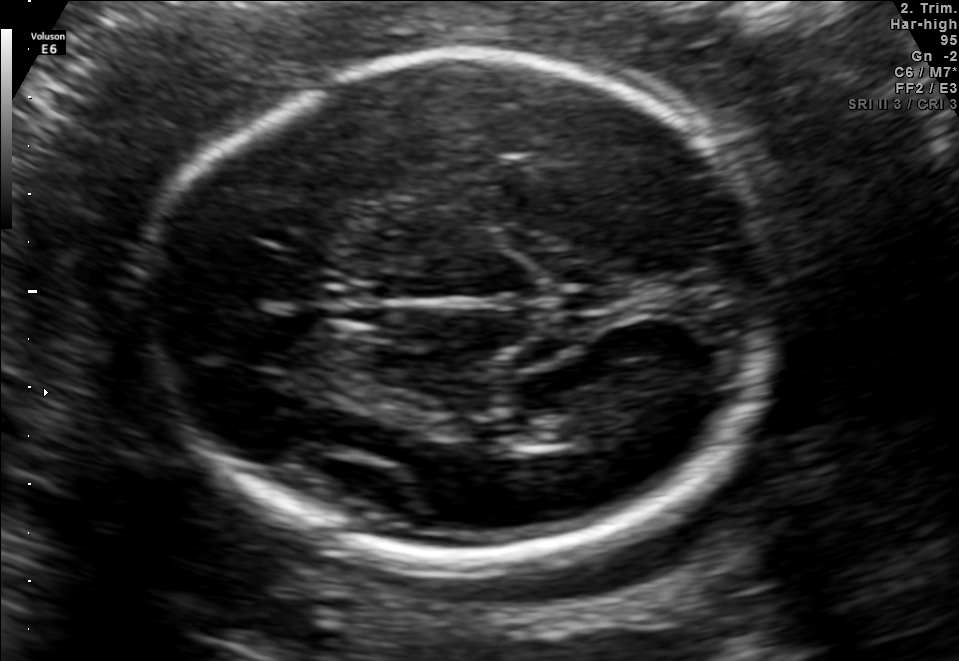
Fetal brain, trans-thalamic plane. Where is the lateral ventricle?

Lateral ventricle bounding box: [514,408,581,447]